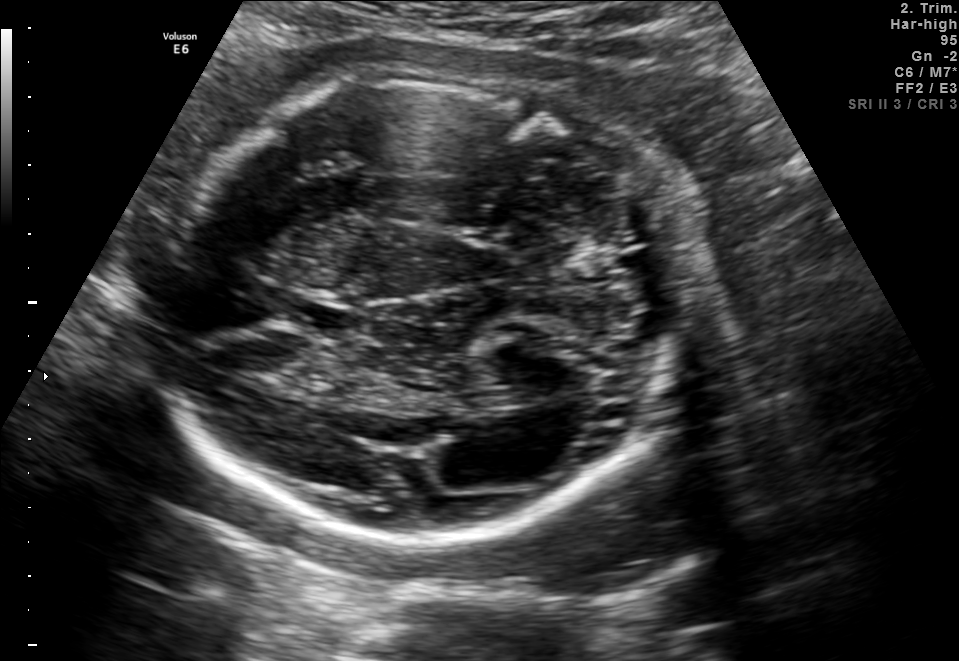
Fetal brain, trans-thalamic plane. Where is the lateral ventricle?

Lateral ventricle bounding box: [459,387,529,408]